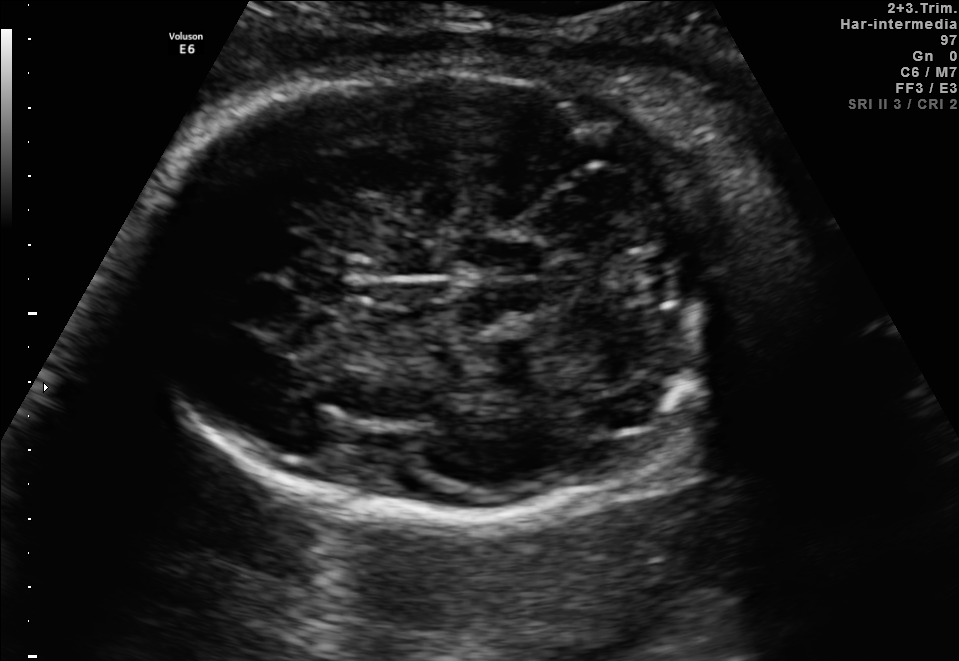
In this fetal brain, trans-cerebellum plane, give the bounding box of the cavum septum pellucidum.

[287,262,346,309]